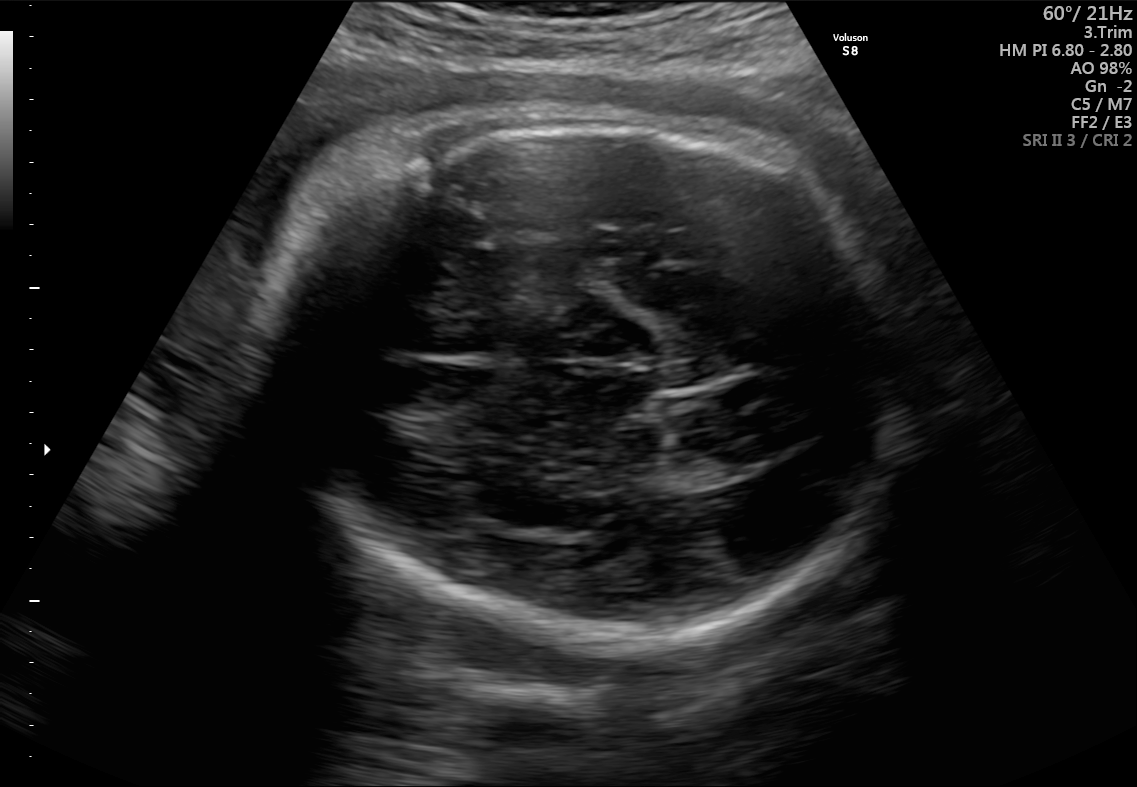
Classify this ultrasound image as one of these — fetal abdomen, fetal brain, fetal femur, fetal thorax, maternal cervix, or other. If it's fetal brain and one of the three standard brain planes (trans-thalamic, trans-cerebellum, trans-ventricular), name which.

Fetal brain (trans-thalamic plane)